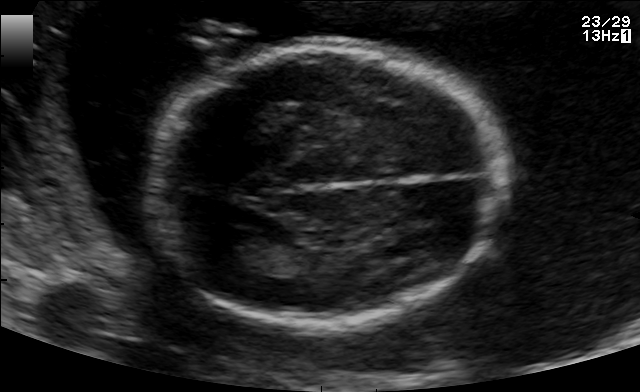
Fetal brain, trans-thalamic plane. Where is the lateral ventricle?

Lateral ventricle bounding box: [213,222,282,273]